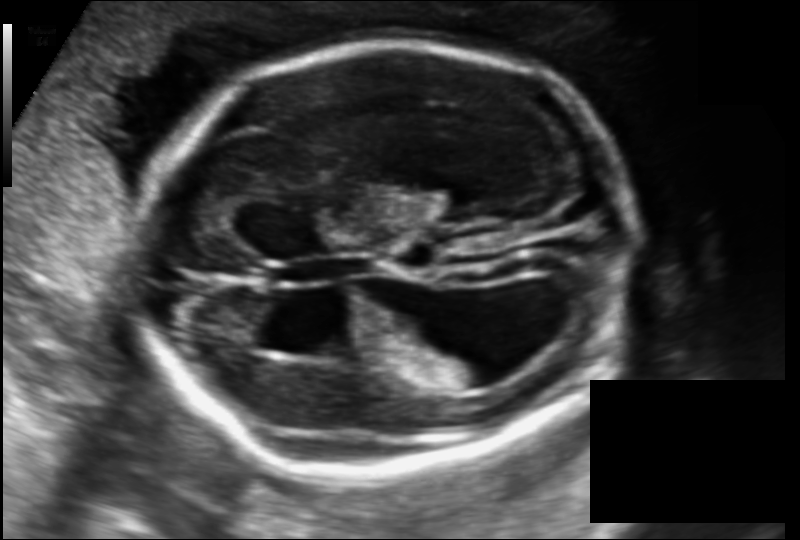
Fetal head ultrasound. Image width: 112.8 mm. Locate the fetal head and, if visible, the cavum septum pellucidum (CSP) and lateral ventricle (LV). Give bounding boxes as [x1,y1,x2,y2].

Head: [133,44,635,466]